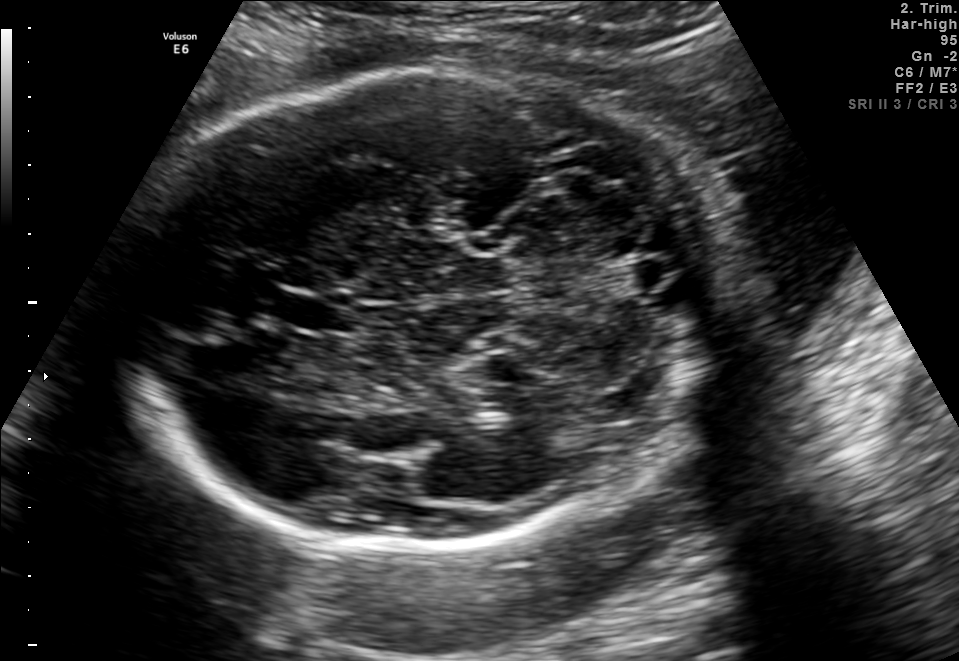
In this fetal brain, trans-cerebellum plane, give bounding boxes for the head outline, cavum septum pellucidum (CSP), and lateral ventricle (LV), where visible.

Head: [123,71,720,554]
CSP: [269,283,353,342]